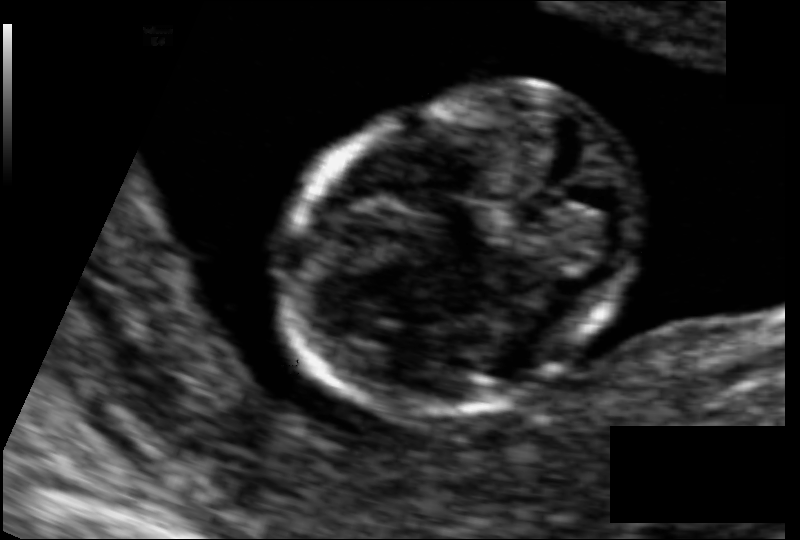
Fetal head ultrasound. Image width: 52.4 mm. Locate the fetal head.

Head: [286,91,644,415]